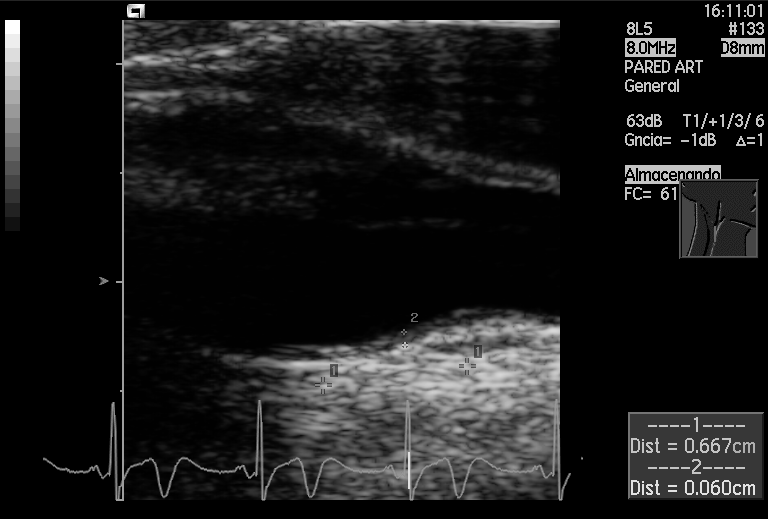
Which standard ultrasound plane is shown: fetal abdomen, fetal brain, fetal femur, fetal thorax, maternal cervix, or other? If it's fetal brain and one of the three standard brain planes (trans-thalamic, trans-cerebellum, trans-ventricular), name which.

Other